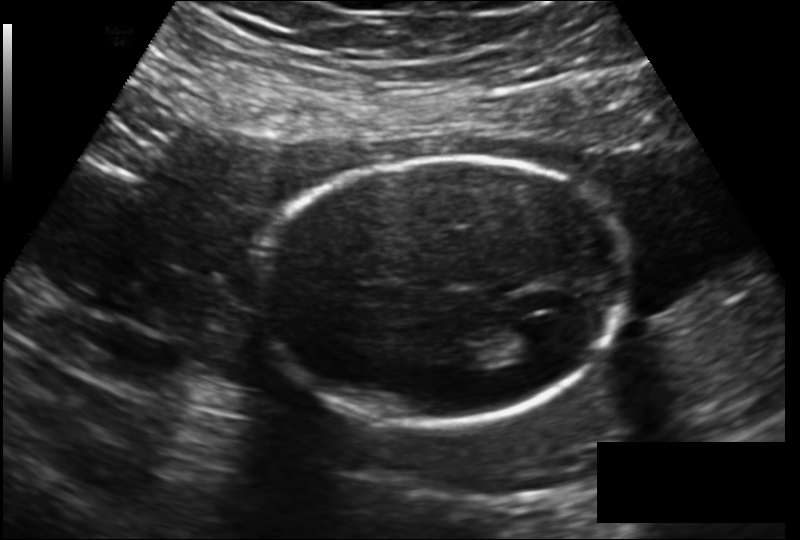
In this fetal head ultrasound, give the bounding box of the fetal head. Image width: 137.8 mm.

[262,154,628,425]